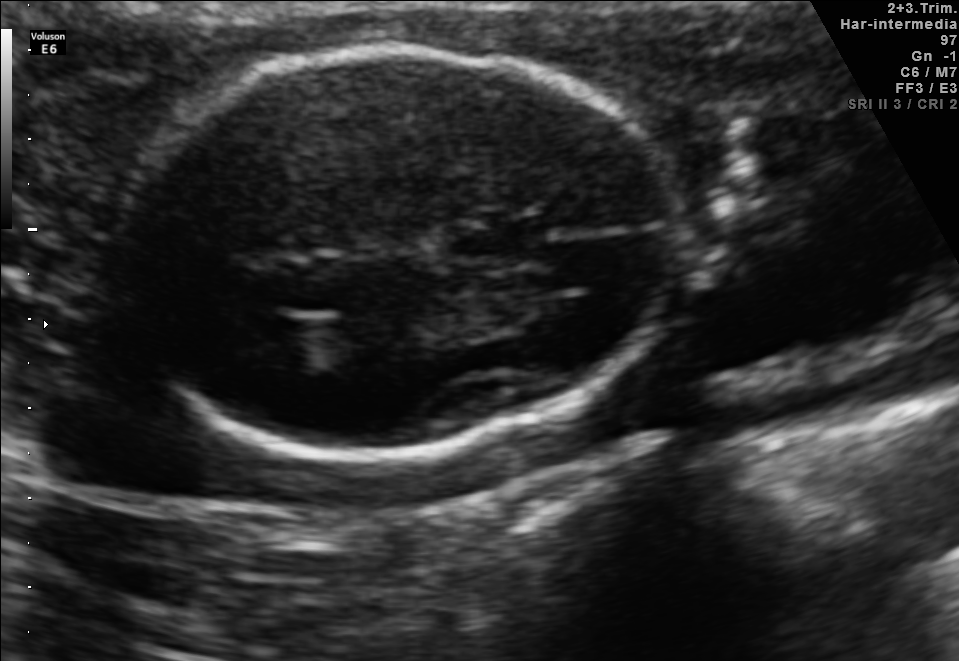
Fetal brain, trans-thalamic plane. Where is the fetal head?

Head bounding box: [116,48,673,453]